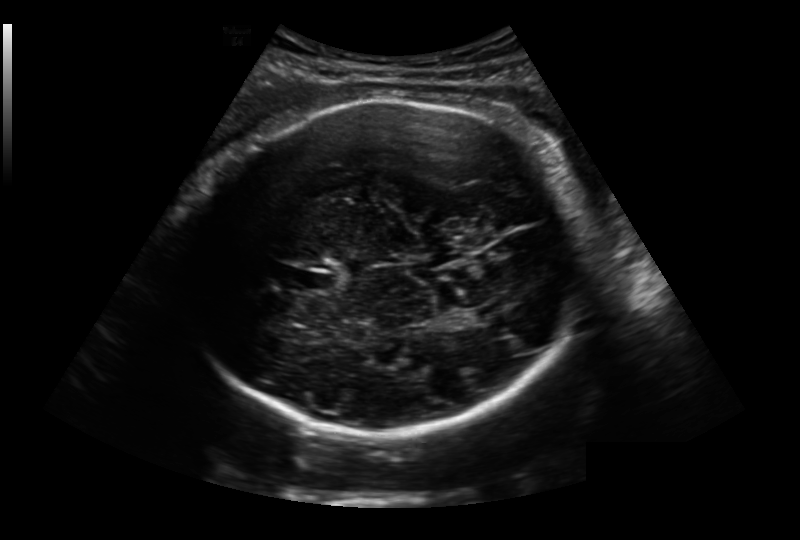
Fetal head ultrasound. Image width: 188.7 mm. Locate the fetal head and, if visible, the cavum septum pellucidum (CSP) and lateral ventricle (LV). Give bounding boxes as [x1,y1,x2,y2].

Head: [180,97,593,435]
CSP: [296,267,340,296]